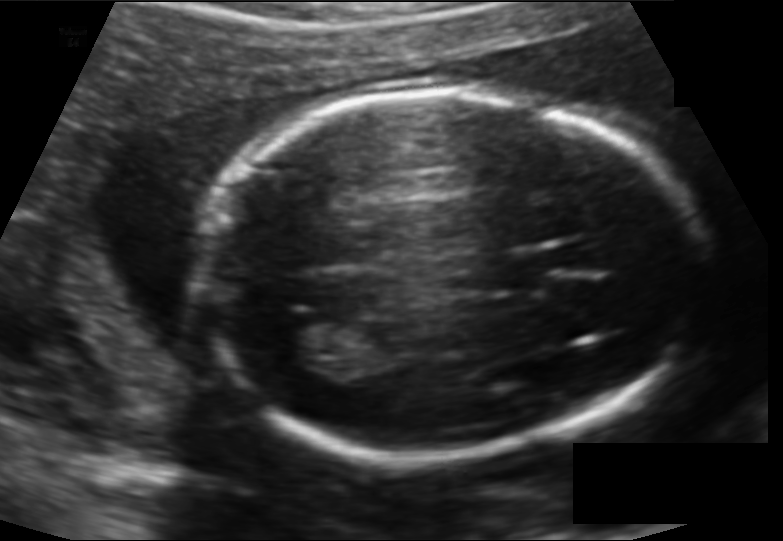
In this fetal head ultrasound, give the bounding box of the lateral ventricle. Image width: 100.2 mm.

[264,308,343,370]